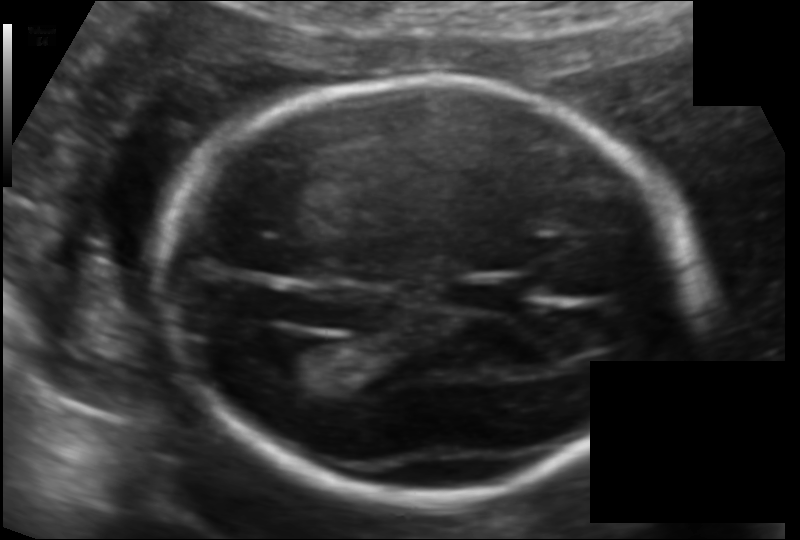
Fetal head ultrasound. Image width: 94.6 mm. Locate the cavum septum pellucidum.

CSP: [457,280,523,307]